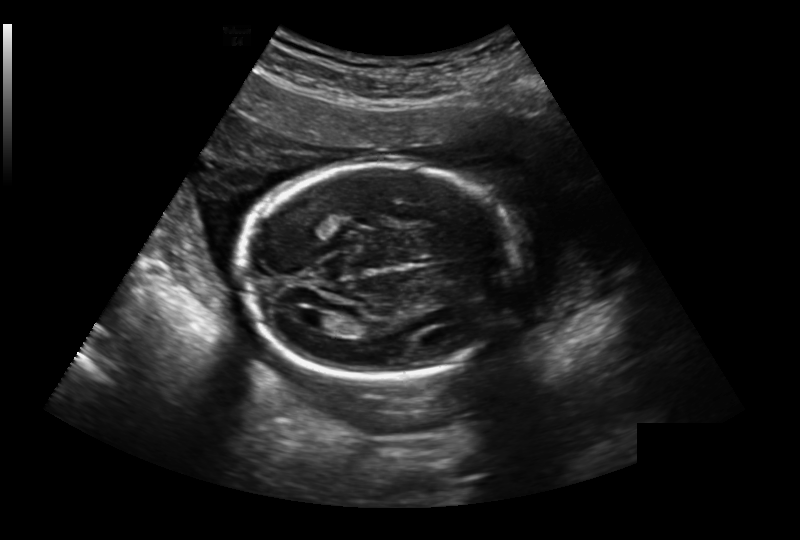
Estimate the fetal head circumference from this 2D ultrasound.

Head circumference: 189.1 mm (image width 188.5 mm).